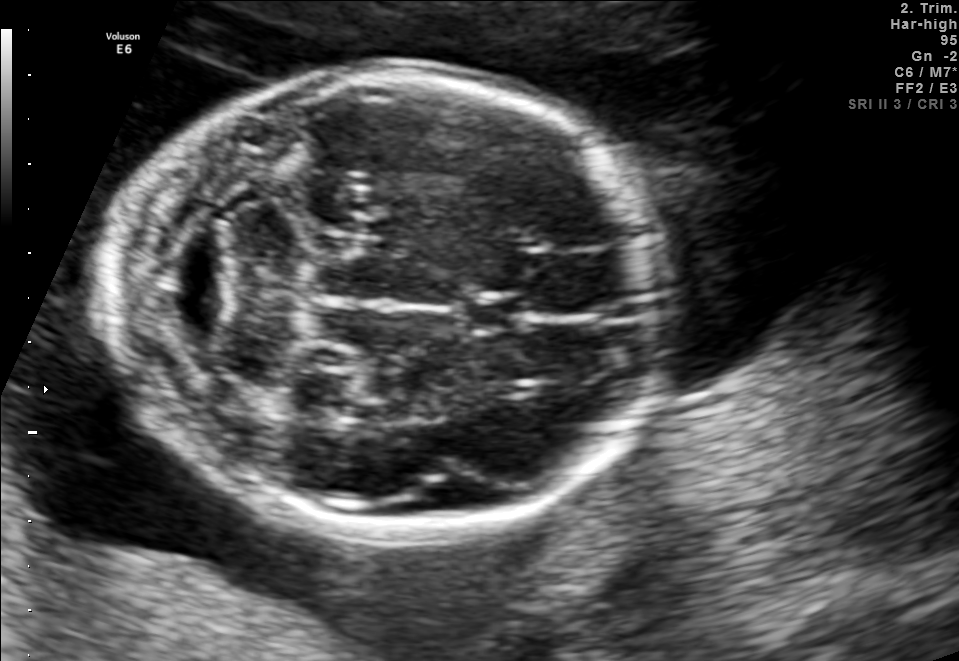
Fetal brain, trans-cerebellum plane. Where is the fetal head?

Head bounding box: [106,71,661,530]